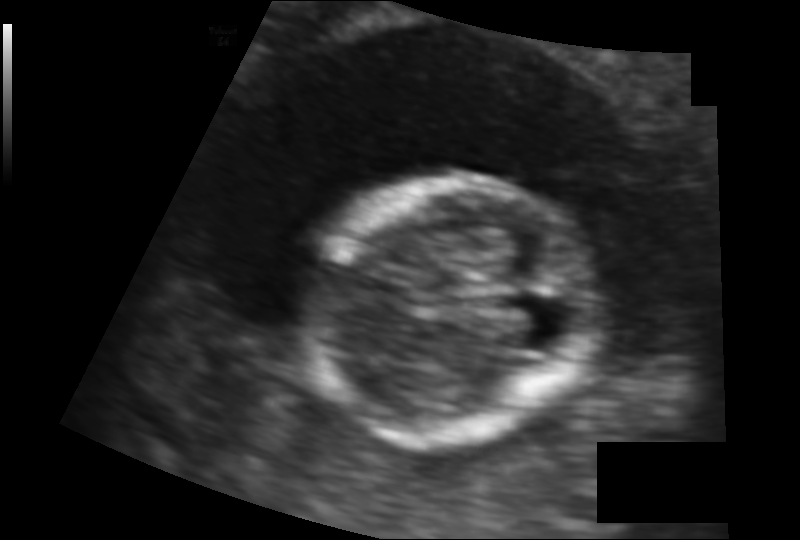
In this fetal head ultrasound, give bounding boxes for the head outline, cavum septum pellucidum (CSP), and lateral ventricle (LV), where visible. Image width: 82.1 mm.

Head: [301,179,601,448]